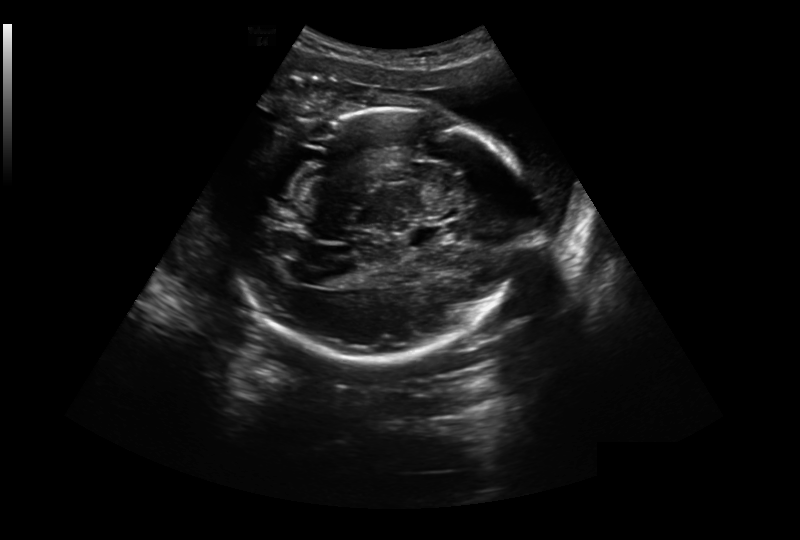
From this fetal ultrasound, estimate the head circumference (image width 243.0 mm).

Head circumference: 270.5 mm.